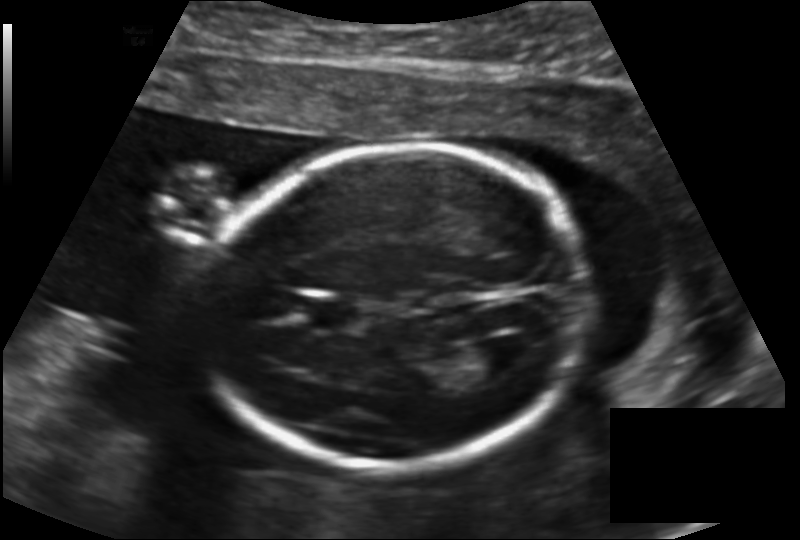
Fetal head ultrasound. Image width: 117.6 mm. Where is the fetal head?

Head bounding box: [203,144,584,468]